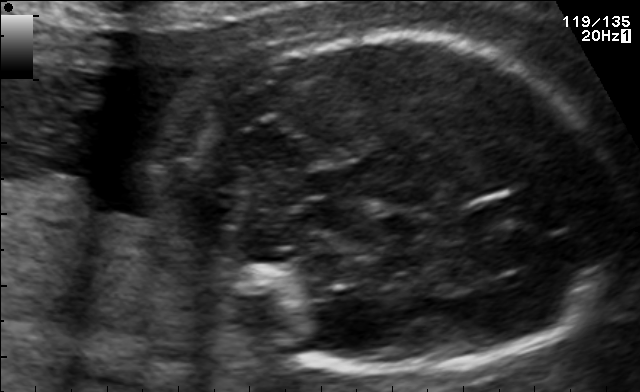
Which standard ultrasound plane is shown: fetal abdomen, fetal brain, fetal femur, fetal thorax, maternal cervix, or other? If it's fetal brain and one of the three standard brain planes (trans-thalamic, trans-cerebellum, trans-ventricular), name which.

Fetal brain (trans-cerebellum plane)